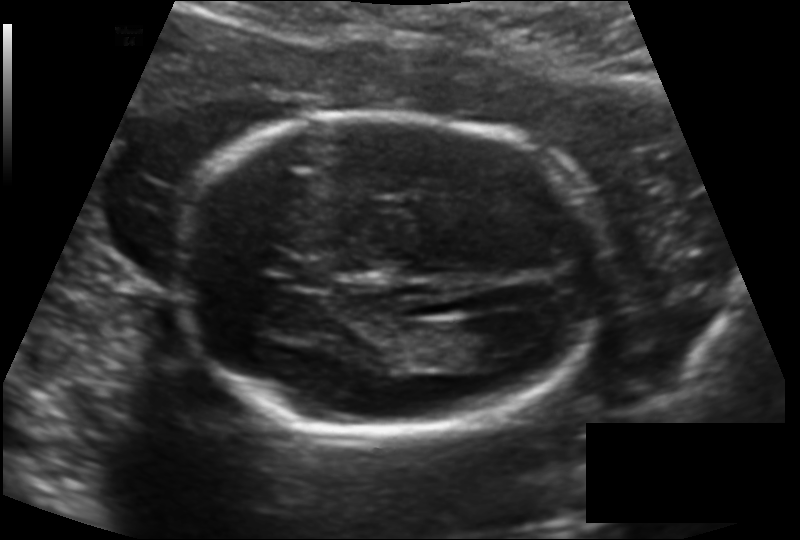
Fetal head ultrasound. Image width: 110.7 mm. Locate the cavum septum pellucidum.

CSP: [289,261,330,288]